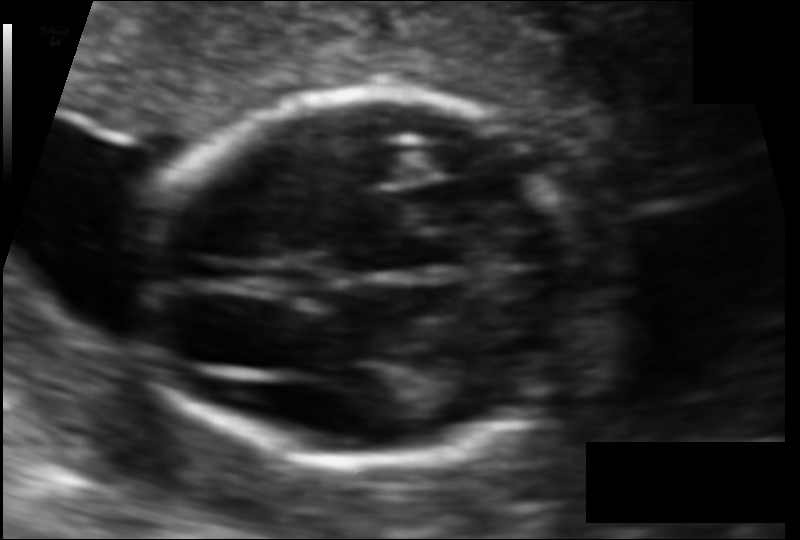
In this fetal head ultrasound, give bounding boxes for the head outline, cavum septum pellucidum (CSP), and lateral ventricle (LV), where visible. Image width: 70.1 mm.

Head: [145,92,583,464]